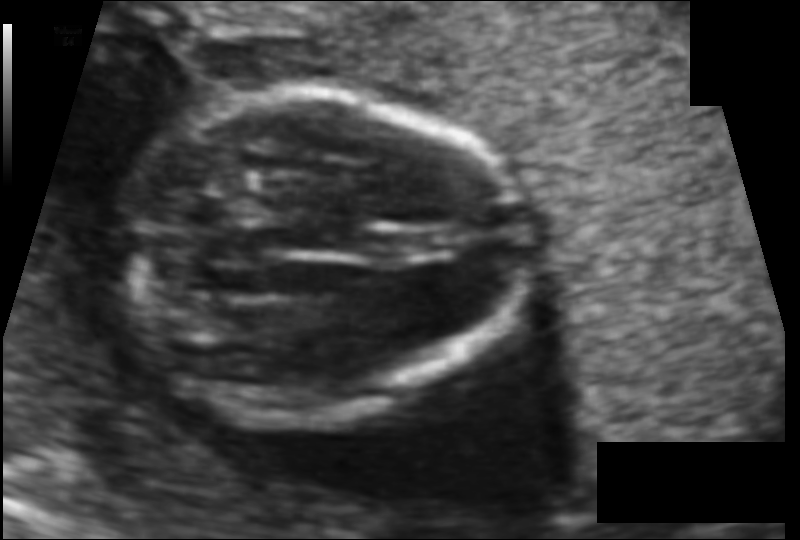
Fetal head ultrasound. Image width: 71.6 mm. Locate the fetal head.

Head: [124,91,524,422]